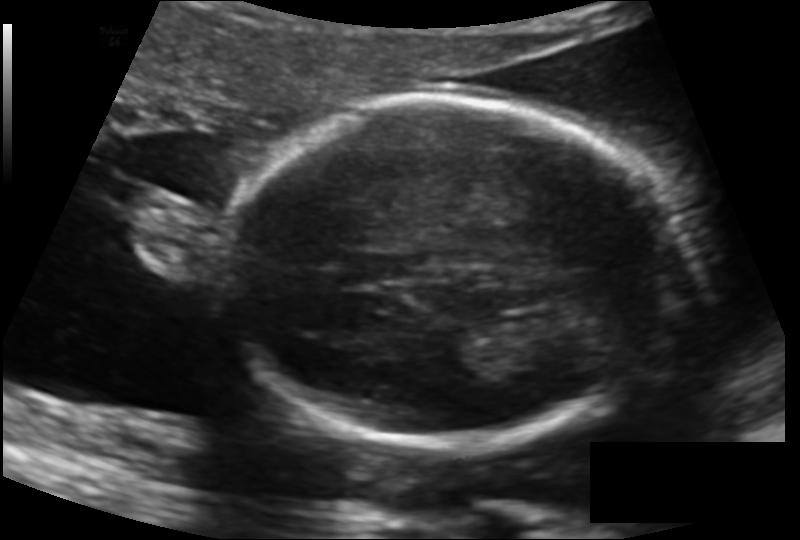
Fetal head ultrasound. Image width: 111.0 mm. Locate the fetal head.

Head: [228,95,679,449]